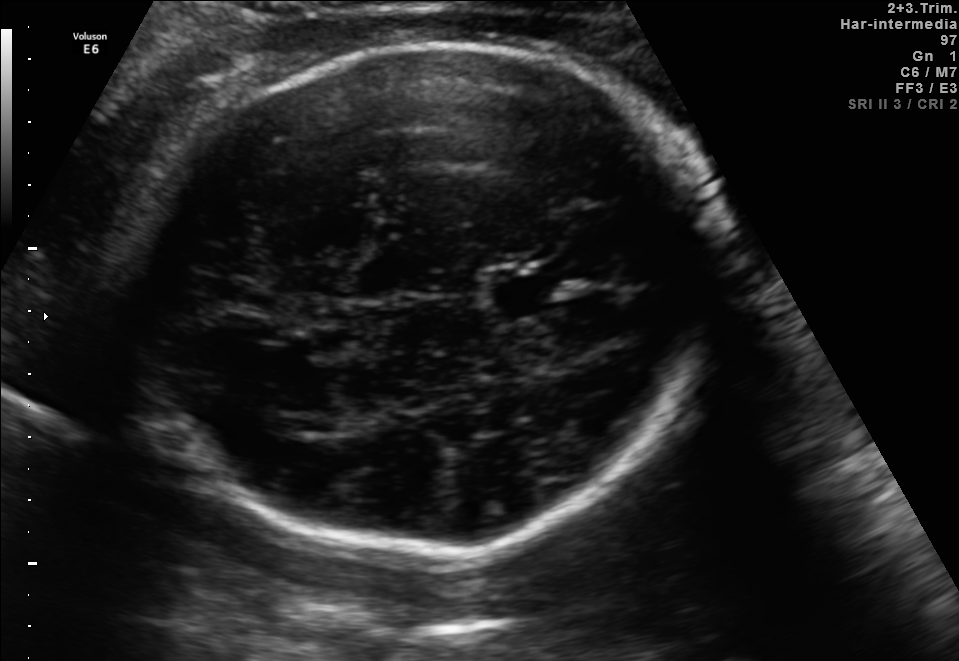
Fetal brain, trans-thalamic plane. Where is the fetal head?

Head bounding box: [122,46,715,555]